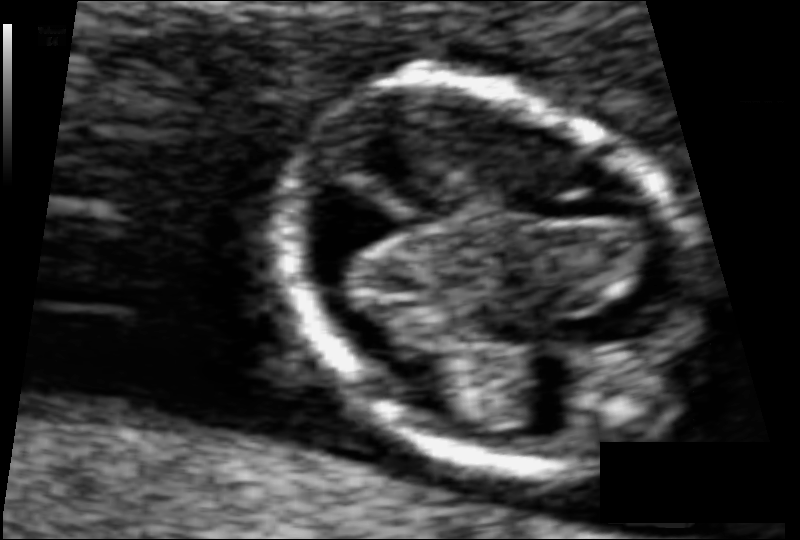
Measure the fetal head circumference shown in this ultrasound image. Image width: 46.0 mm.

Head circumference: 76.1 mm.